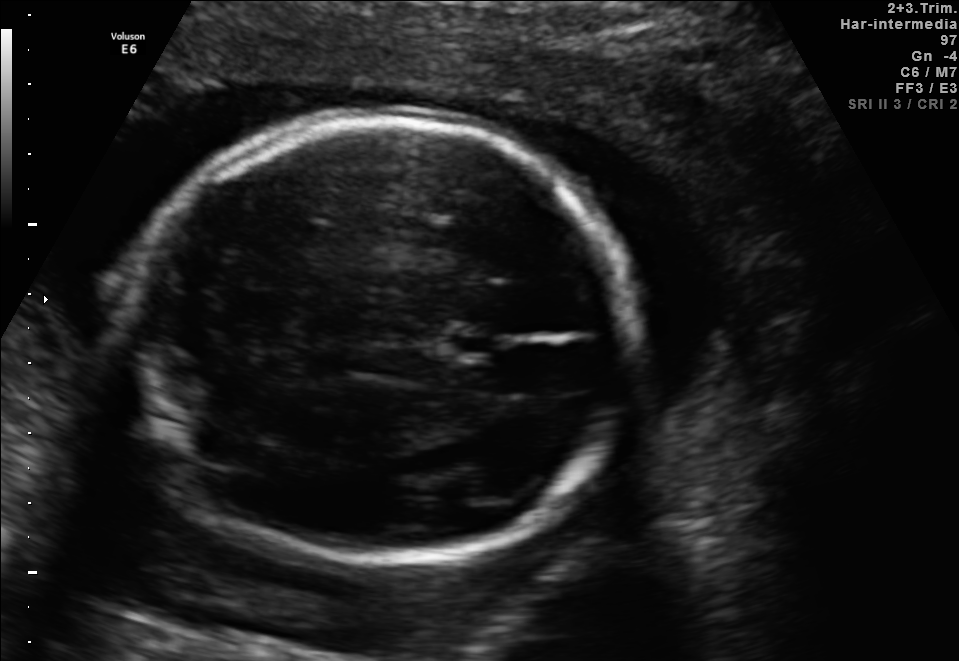
In this fetal brain, trans-thalamic plane, give the bounding box of the cavum septum pellucidum.

[452,335,497,354]